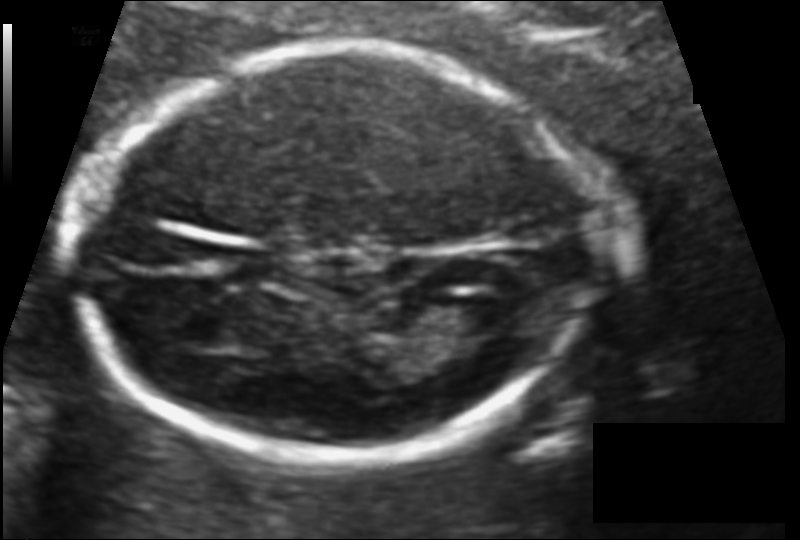
Measure the fetal head circumference shown in this ultrasound image. Image width: 81.3 mm.

Head circumference: 151.8 mm.